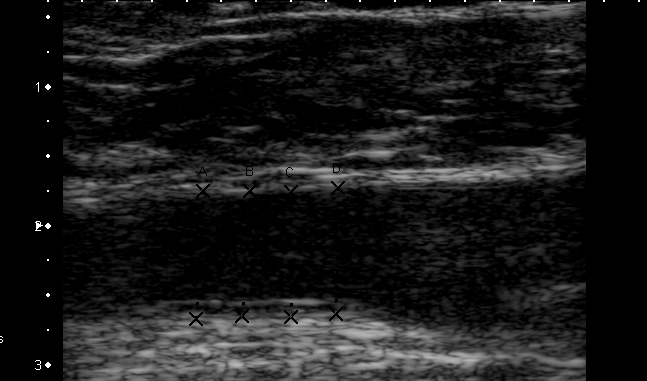
This is a 2D ultrasound frame. Does it show fetal abdomen, fetal brain, fetal femur, fetal thorax, maternal cervix, or other? If it's fetal brain and one of the three standard brain planes (trans-thalamic, trans-cerebellum, trans-ventricular), name which.

Other